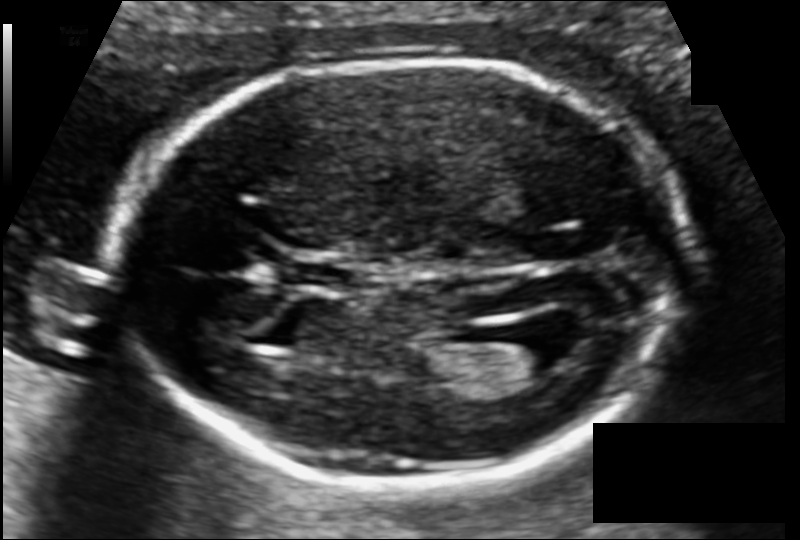
Fetal head ultrasound. Image width: 82.9 mm. Locate the cavum septum pellucidum.

CSP: [288,262,347,287]